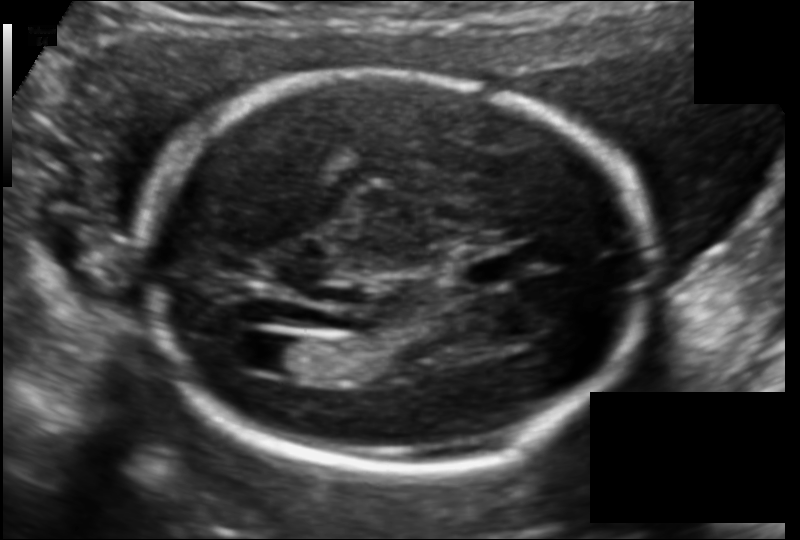
Fetal head ultrasound. Image width: 97.5 mm. Locate the fetal head and, if visible, the cavum septum pellucidum (CSP) and lateral ventricle (LV). Give bounding boxes as [x1,y1,x2,y2].

Head: [143,73,652,472]
CSP: [458,247,521,296]
Lateral ventricle: [254,334,315,376]